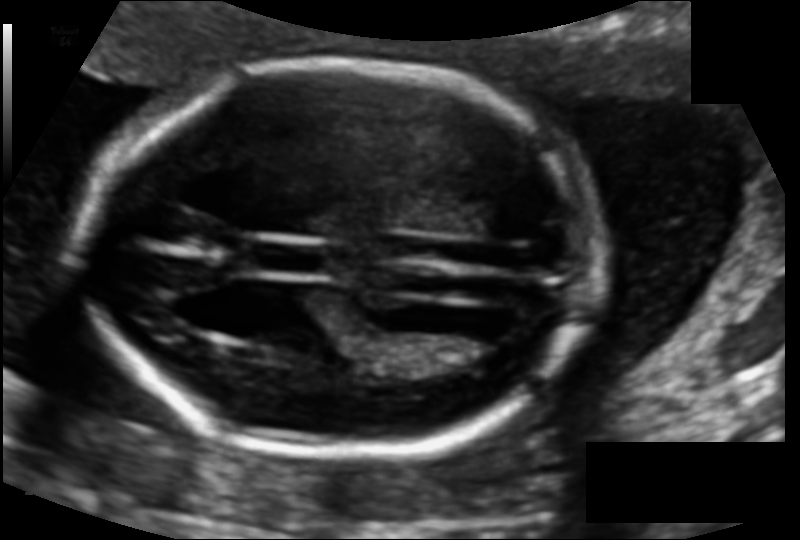
Estimate the fetal head circumference from this 2D ultrasound.

Head circumference: 164.1 mm (image width 88.3 mm).